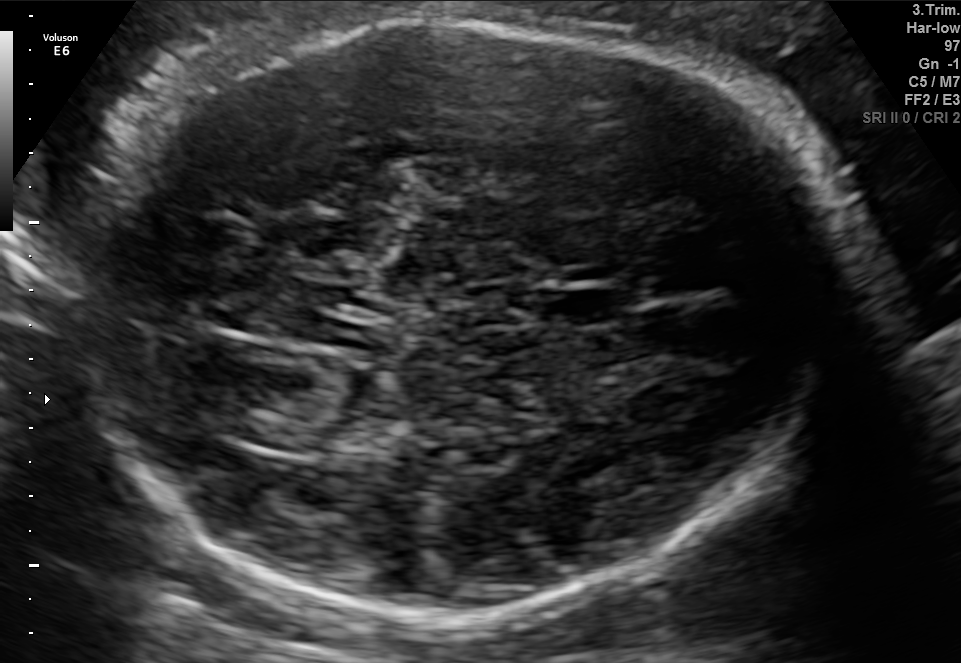
In this fetal brain, trans-thalamic plane, give the bounding box of the fetal head.

[82,16,835,619]